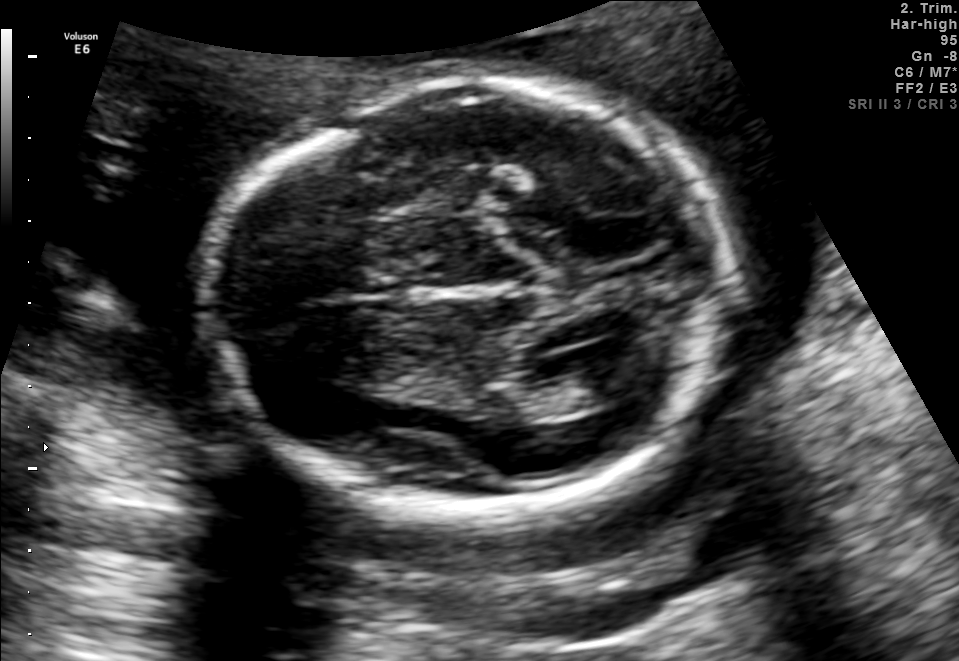
Fetal brain, trans-ventricular plane. Locate the fetal head.

Head: [202,76,747,515]